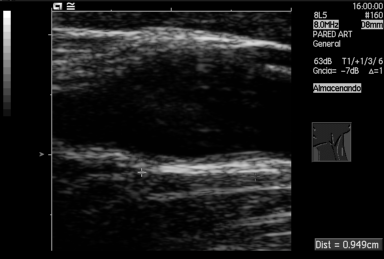
This is a 2D ultrasound frame. Does it show fetal abdomen, fetal brain, fetal femur, fetal thorax, maternal cervix, or other? If it's fetal brain and one of the three standard brain planes (trans-thalamic, trans-cerebellum, trans-ventricular), name which.

Other